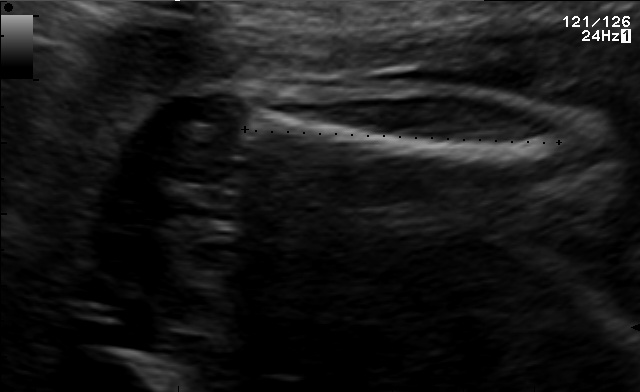
Which standard ultrasound plane is shown: fetal abdomen, fetal brain, fetal femur, fetal thorax, maternal cervix, or other? If it's fetal brain and one of the three standard brain planes (trans-thalamic, trans-cerebellum, trans-ventricular), name which.

Other